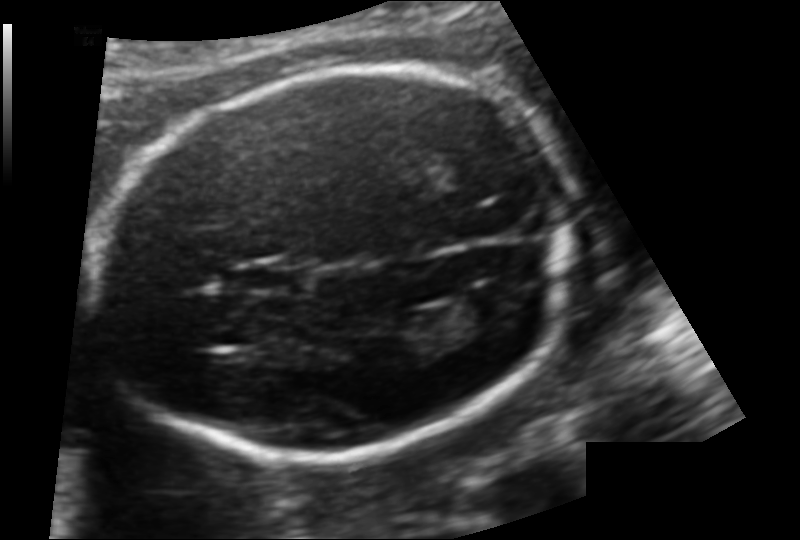
Measure the fetal head circumference shown in this ultrasound image. Image width: 98.8 mm.

Head circumference: 174.3 mm.